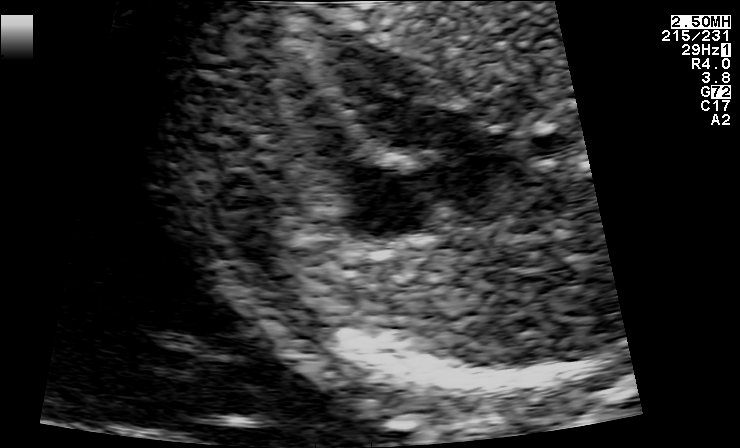
Which standard ultrasound plane is shown: fetal abdomen, fetal brain, fetal femur, fetal thorax, maternal cervix, or other? If it's fetal brain and one of the three standard brain planes (trans-thalamic, trans-cerebellum, trans-ventricular), name which.

Other